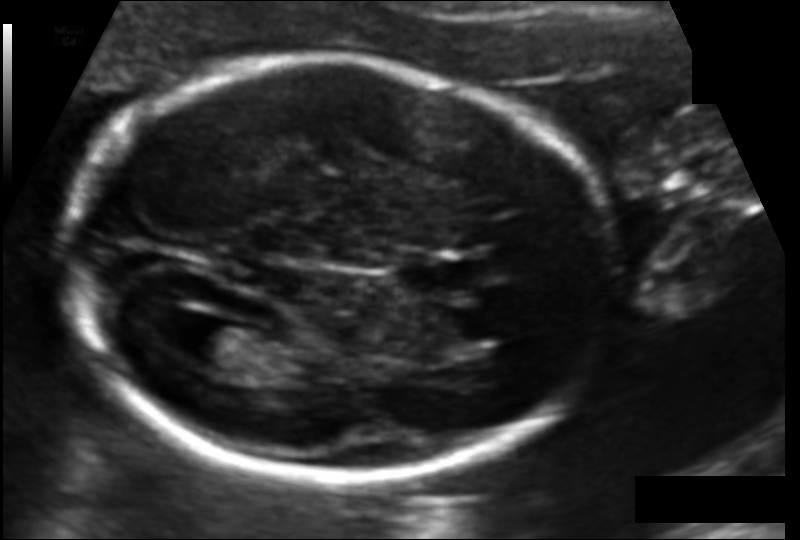
Fetal head ultrasound. Image width: 91.0 mm. Give [x1,y1,x2,y2] bounding boxes for each visible structure among: fetal head, CSP, LV.

Head: [64,57,616,481]
CSP: [398,255,466,296]
Lateral ventricle: [176,315,253,371]